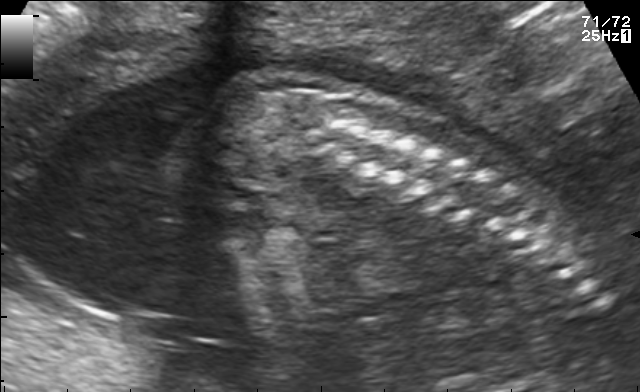
Which standard ultrasound plane is shown: fetal abdomen, fetal brain, fetal femur, fetal thorax, maternal cervix, or other? If it's fetal brain and one of the three standard brain planes (trans-thalamic, trans-cerebellum, trans-ventricular), name which.

Other